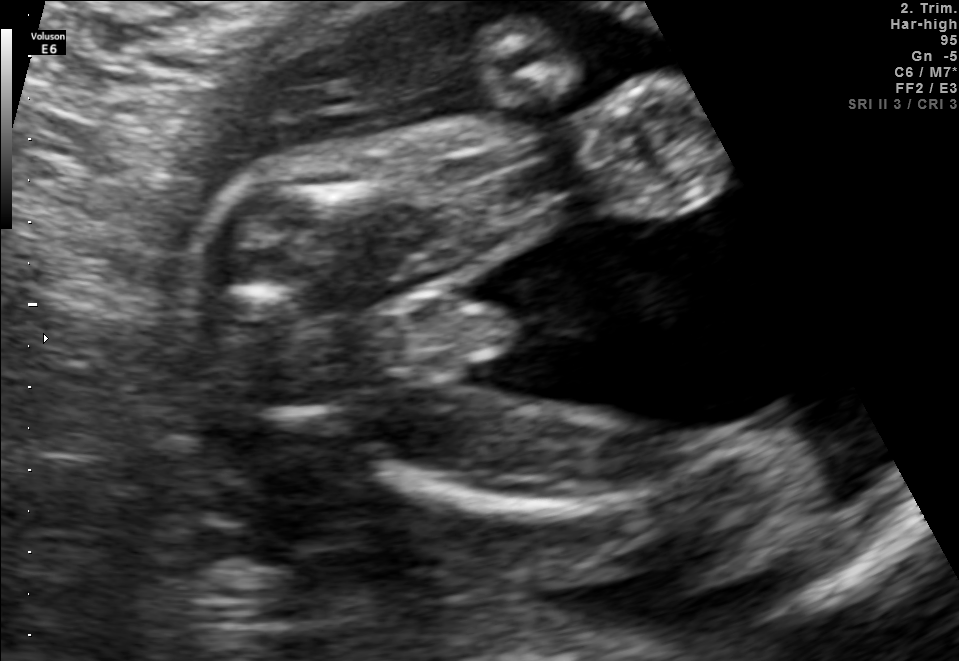
Which standard ultrasound plane is shown: fetal abdomen, fetal brain, fetal femur, fetal thorax, maternal cervix, or other? If it's fetal brain and one of the three standard brain planes (trans-thalamic, trans-cerebellum, trans-ventricular), name which.

Fetal femur